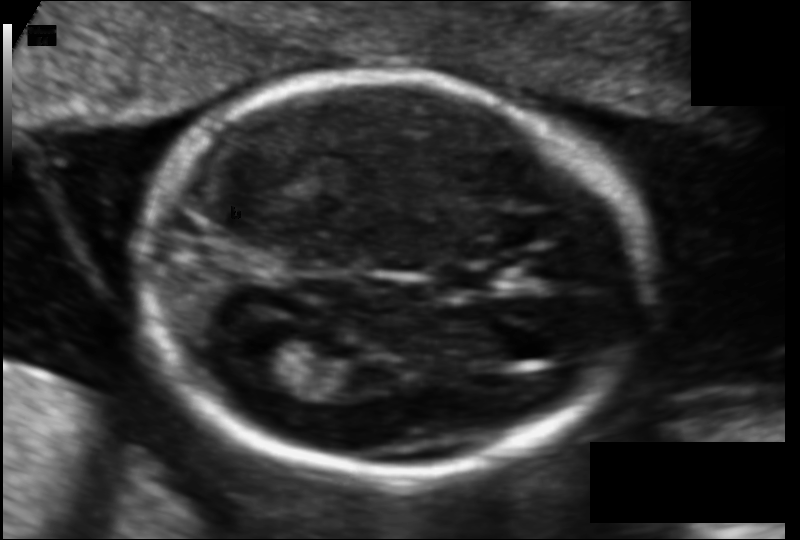
Fetal head ultrasound. Image width: 83.2 mm. Locate the fetal head and, if visible, the cavum septum pellucidum (CSP) and lateral ventricle (LV). Give bounding boxes as [x1,y1,x2,y2].

Head: [136,74,644,475]
CSP: [434,265,501,292]
Lateral ventricle: [223,314,313,391]